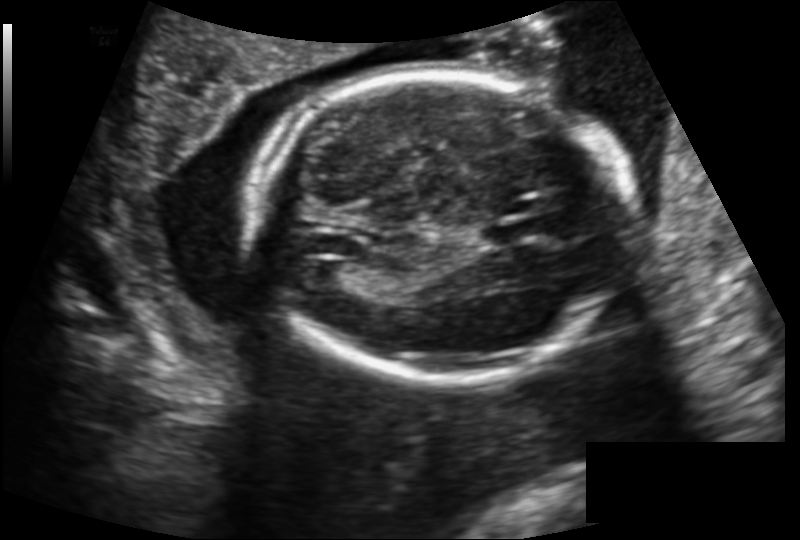
Fetal head ultrasound. Image width: 127.5 mm. Locate the lateral ventricle.

Lateral ventricle: [308,262,348,287]